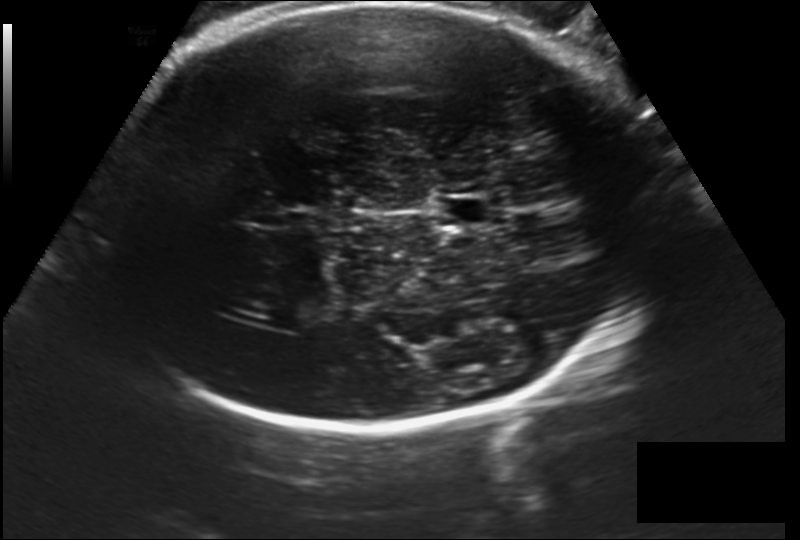
Estimate the fetal head circumference from this 2D ultrasound. Image width: 162.0 mm.

Head circumference: 324.6 mm.